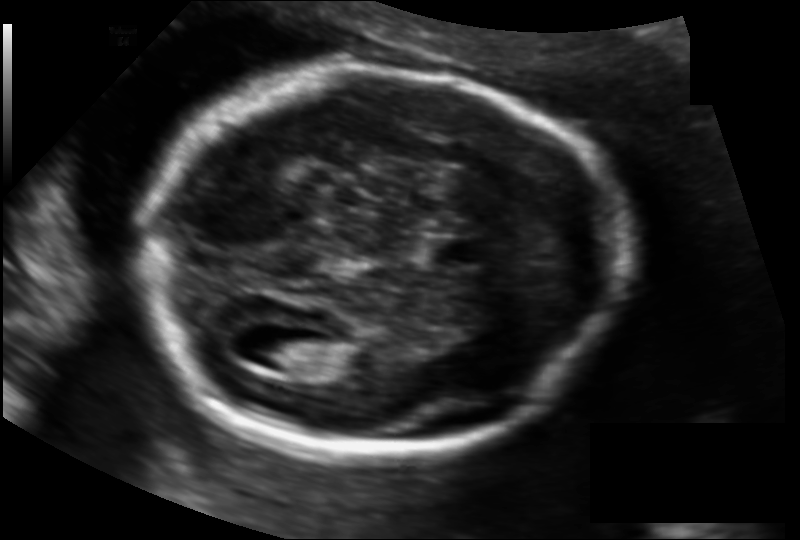
Fetal head ultrasound. Image width: 102.3 mm. Locate the fetal head and, if visible, the cavum septum pellucidum (CSP) and lateral ventricle (LV). Give bounding boxes as [x1,y1,x2,y2].

Head: [142,69,621,452]
CSP: [429,236,482,268]
Lateral ventricle: [251,328,317,376]